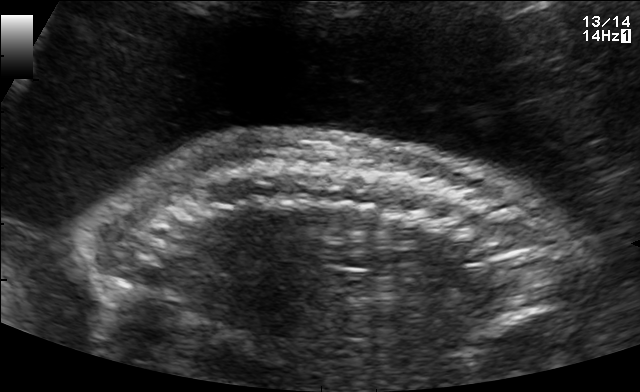
Which standard ultrasound plane is shown: fetal abdomen, fetal brain, fetal femur, fetal thorax, maternal cervix, or other? If it's fetal brain and one of the three standard brain planes (trans-thalamic, trans-cerebellum, trans-ventricular), name which.

Other